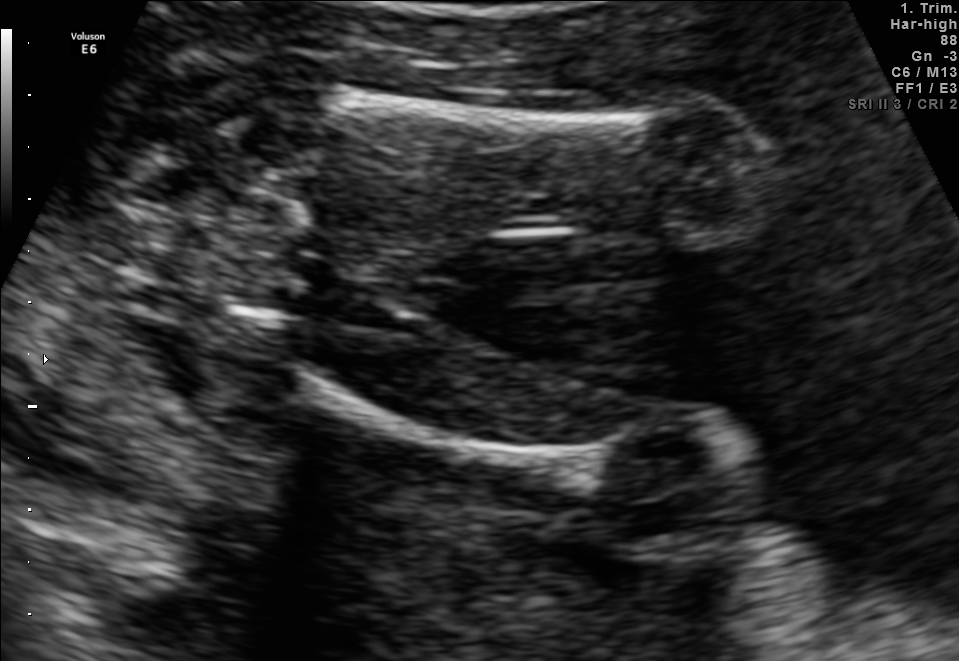
This is a 2D ultrasound frame. Does it show fetal abdomen, fetal brain, fetal femur, fetal thorax, maternal cervix, or other? If it's fetal brain and one of the three standard brain planes (trans-thalamic, trans-cerebellum, trans-ventricular), name which.

Fetal femur